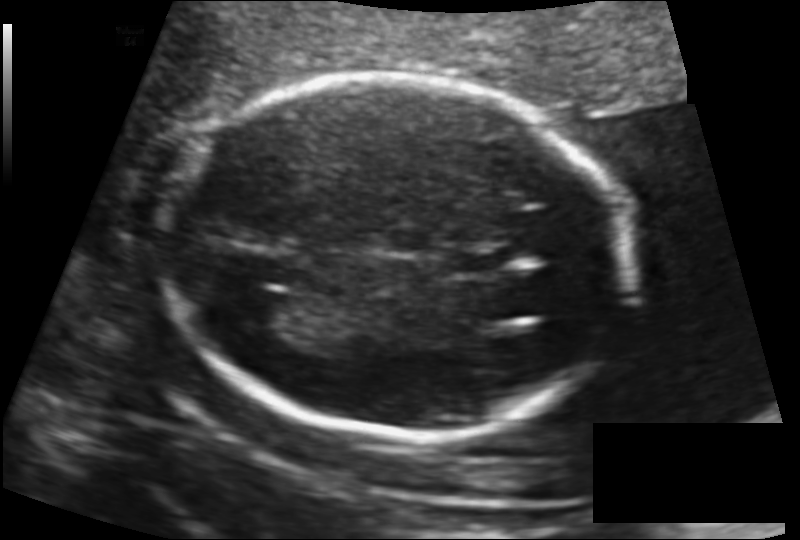
Fetal head ultrasound. Image width: 104.1 mm. Where is the lateral ventricle?

Lateral ventricle bounding box: [231,285,309,340]